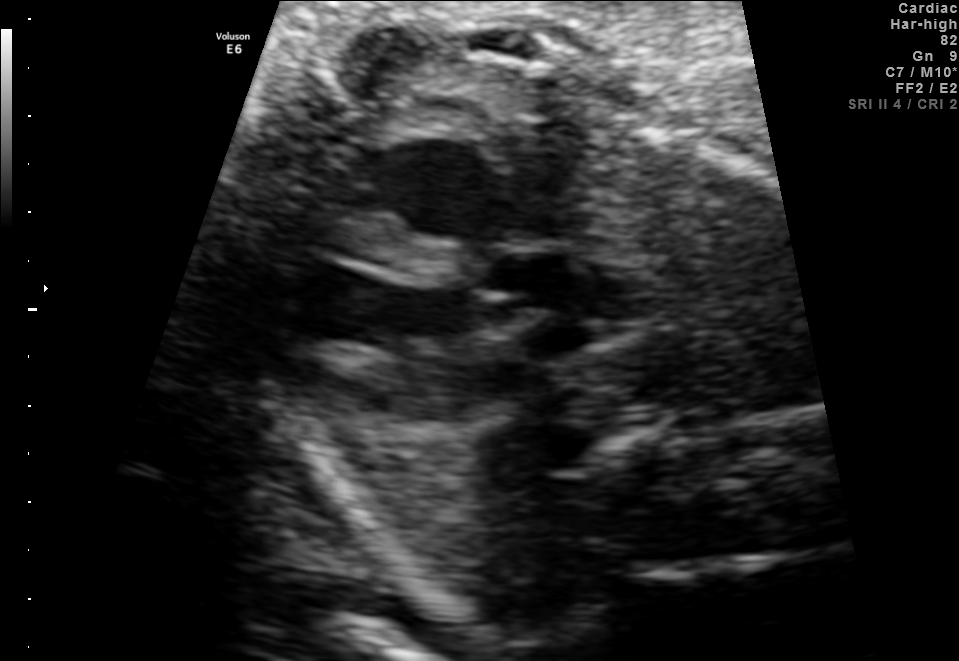
Classify this ultrasound image as one of these — fetal abdomen, fetal brain, fetal femur, fetal thorax, maternal cervix, or other. If it's fetal brain and one of the three standard brain planes (trans-thalamic, trans-cerebellum, trans-ventricular), name which.

Other